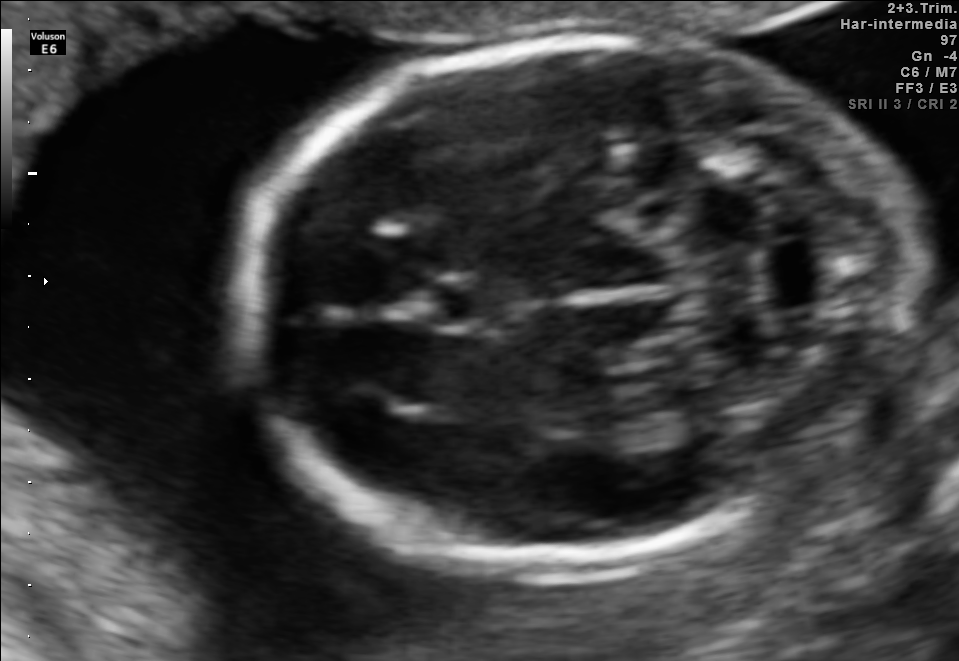
Fetal brain, trans-cerebellum plane. Where is the fetal head?

Head bounding box: [245,37,908,562]